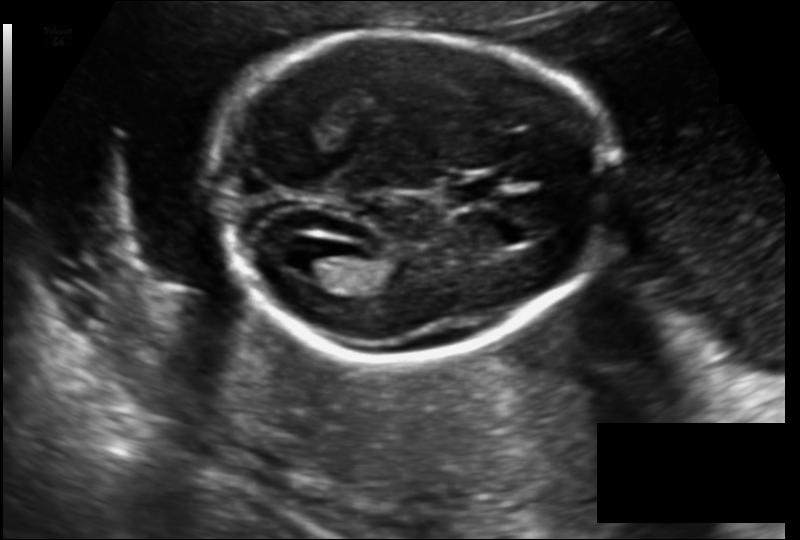
Fetal head ultrasound. Image width: 113.3 mm. Give [x1,y1,x2,y2] bounding boxes for each visible structure among: fetal head, CSP, LV.

Head: [214,32,610,361]
CSP: [445,175,496,208]
Lateral ventricle: [281,238,347,289]